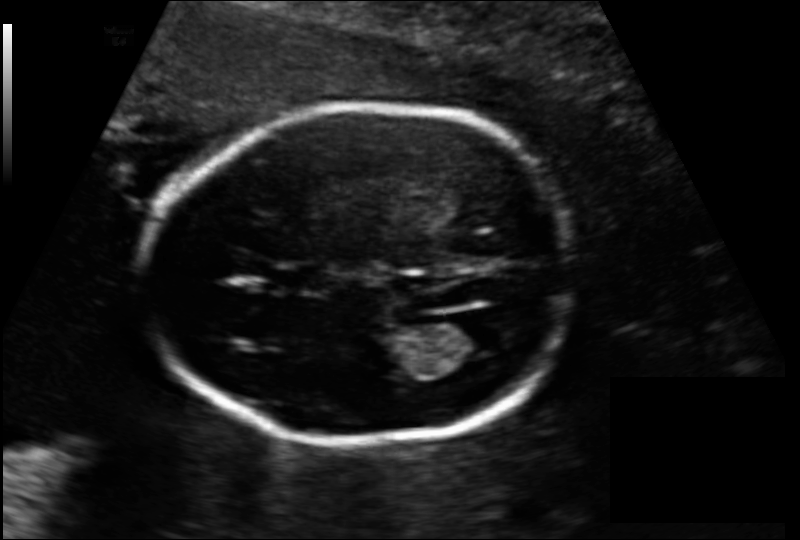
In this fetal head ultrasound, give the bounding box of the lateral ventricle. Image width: 109.4 mm.

[435,304,510,364]